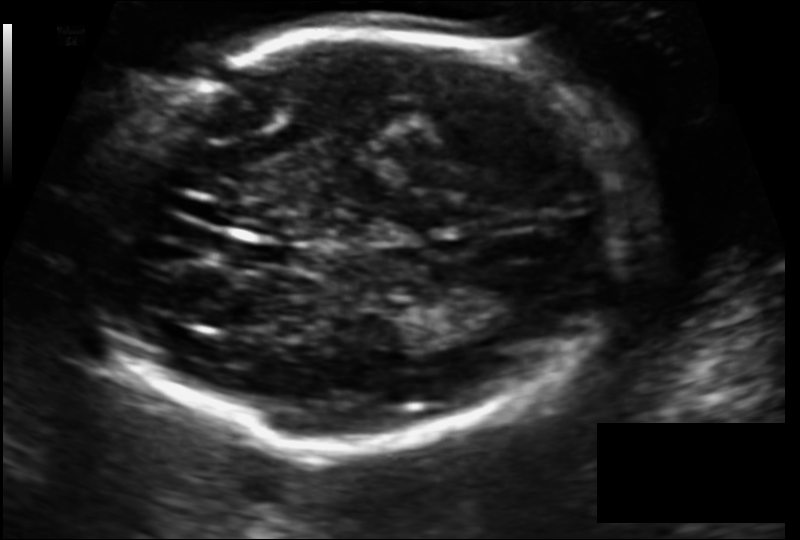
Fetal head ultrasound. Image width: 98.9 mm. Where is the lateral ventricle?

Lateral ventricle bounding box: [459,261,555,331]